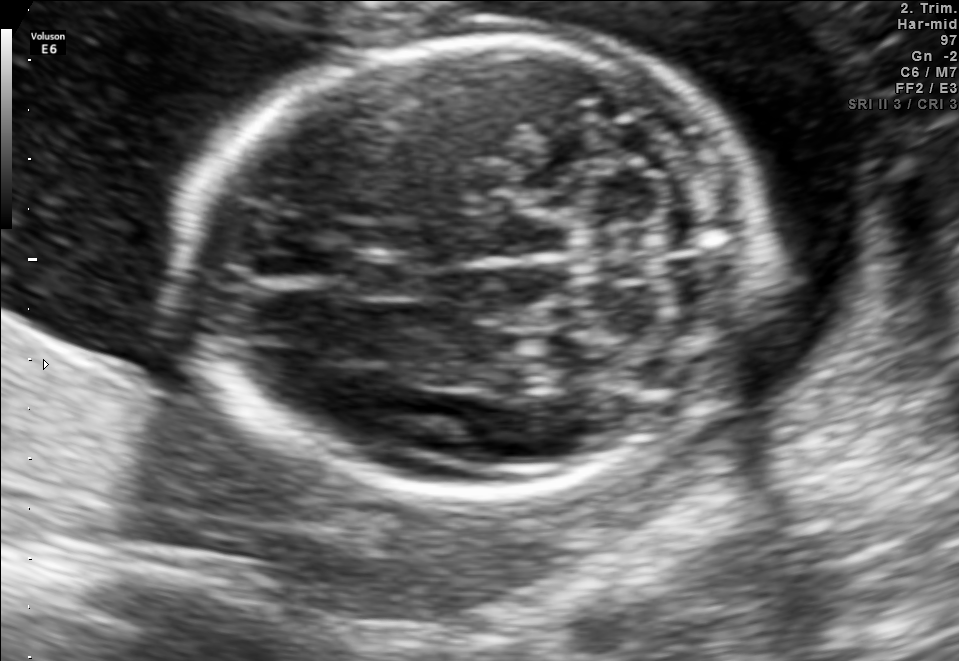
Fetal brain, trans-cerebellum plane. Locate the fetal head and, if visible, the cavum septum pellucidum (CSP) and lateral ventricle (LV). Give bounding boxes as [x1,y1,x2,y2].

Head: [180,40,765,497]
CSP: [346,253,420,300]